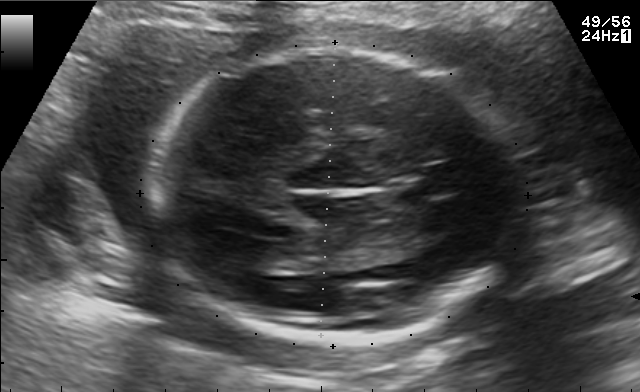
This is a 2D ultrasound frame. Does it show fetal abdomen, fetal brain, fetal femur, fetal thorax, maternal cervix, or other? If it's fetal brain and one of the three standard brain planes (trans-thalamic, trans-cerebellum, trans-ventricular), name which.

Other